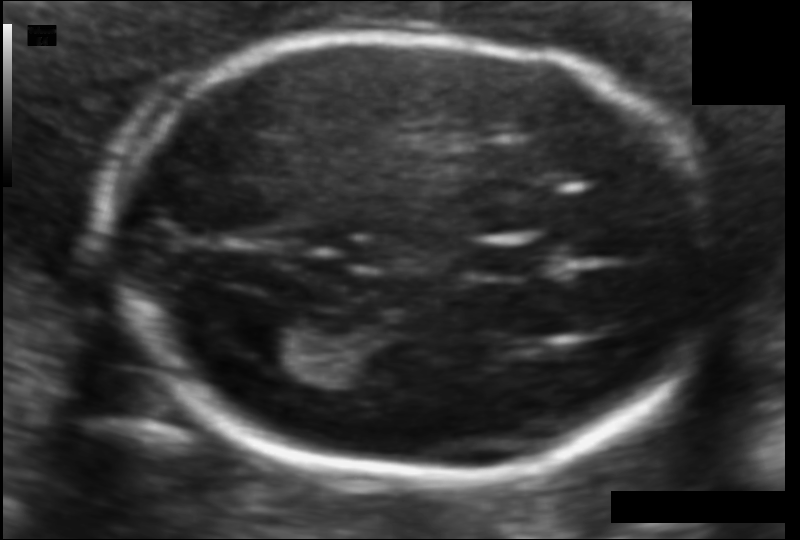
In this fetal head ultrasound, give the bounding box of the cavum septum pellucidum. Image width: 75.5 mm.

[471,240,539,279]